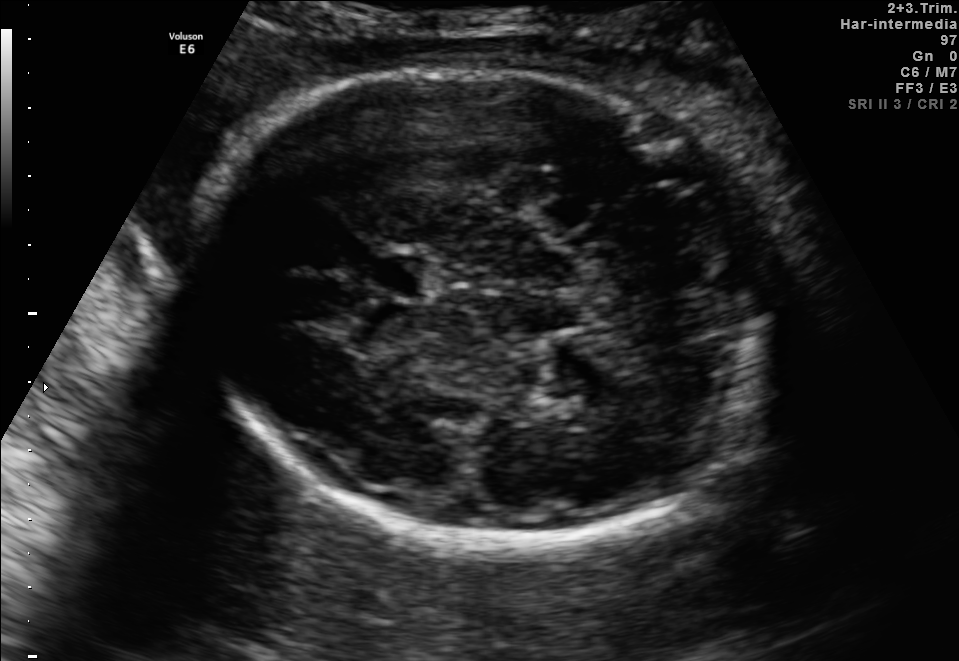
In this fetal brain, trans-thalamic plane, give the bounding box of the cavum septum pellucidum.

[366,253,431,298]